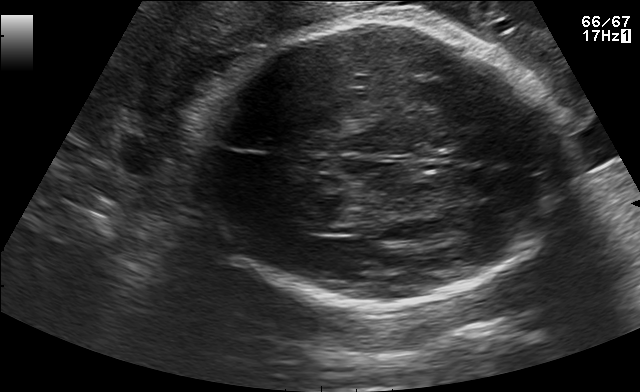
In this fetal brain, trans-thalamic plane, give bounding boxes for the head outline, cavum septum pellucidum (CSP), and lateral ventricle (LV), where visible.

Head: [188,20,568,306]